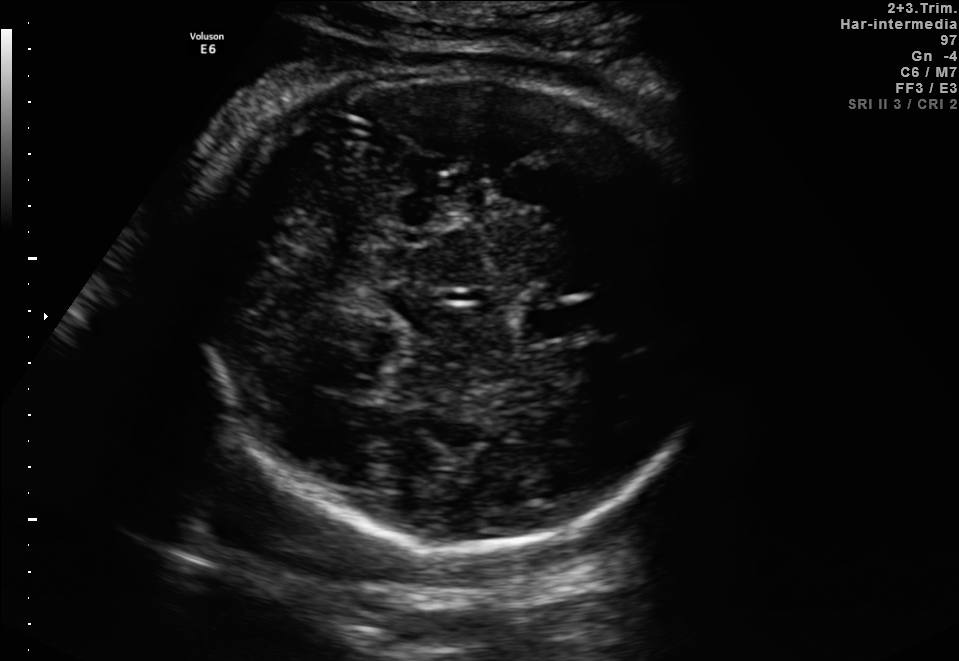
Fetal brain, trans-thalamic plane. Locate the cavum septum pellucidum.

CSP: [524,299,594,343]